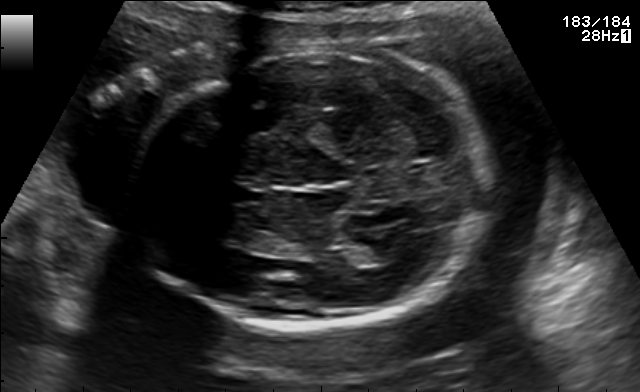
In this fetal brain, trans-thalamic plane, give the bounding box of the cavum septum pellucidum.

[234,187,263,202]